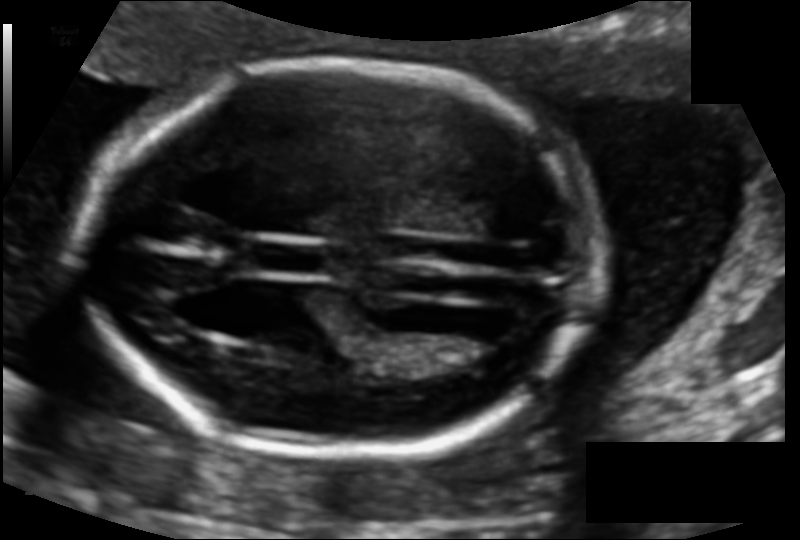
Measure the fetal head circumference shown in this ultrasound image. Image width: 88.3 mm.

Head circumference: 164.1 mm.